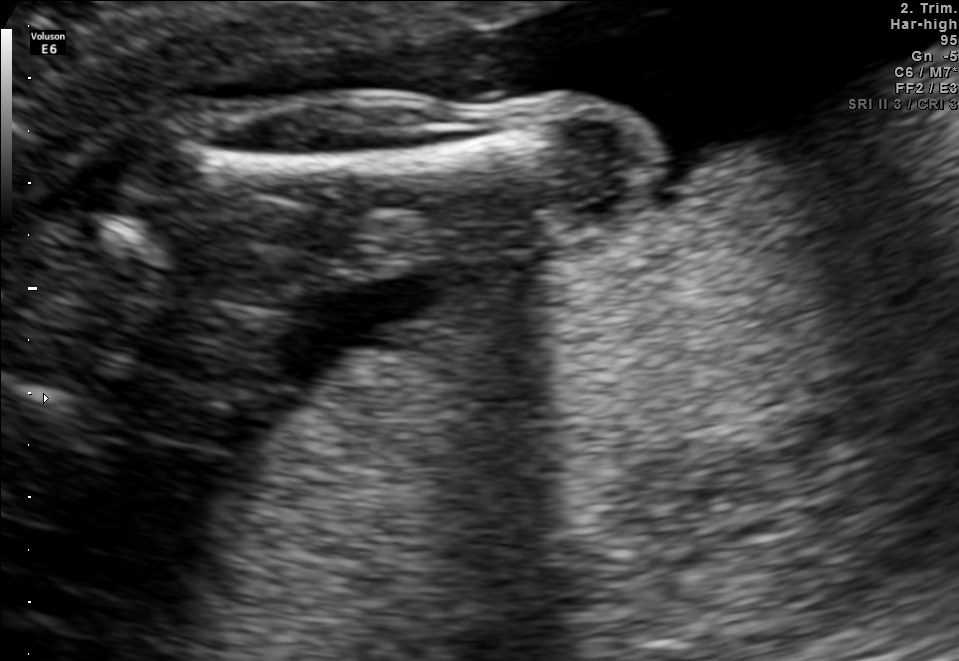
Which standard ultrasound plane is shown: fetal abdomen, fetal brain, fetal femur, fetal thorax, maternal cervix, or other? If it's fetal brain and one of the three standard brain planes (trans-thalamic, trans-cerebellum, trans-ventricular), name which.

Fetal femur